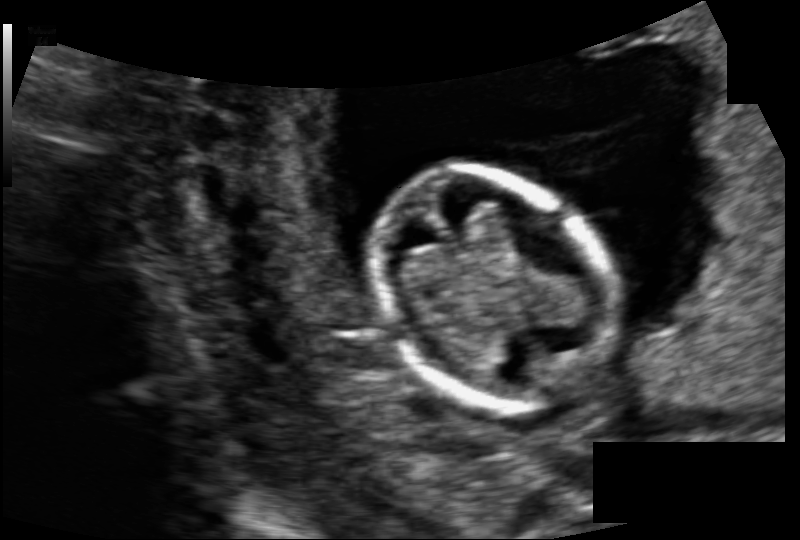
Fetal head ultrasound. Image width: 83.3 mm. Where is the fetal head?

Head bounding box: [373,167,607,410]